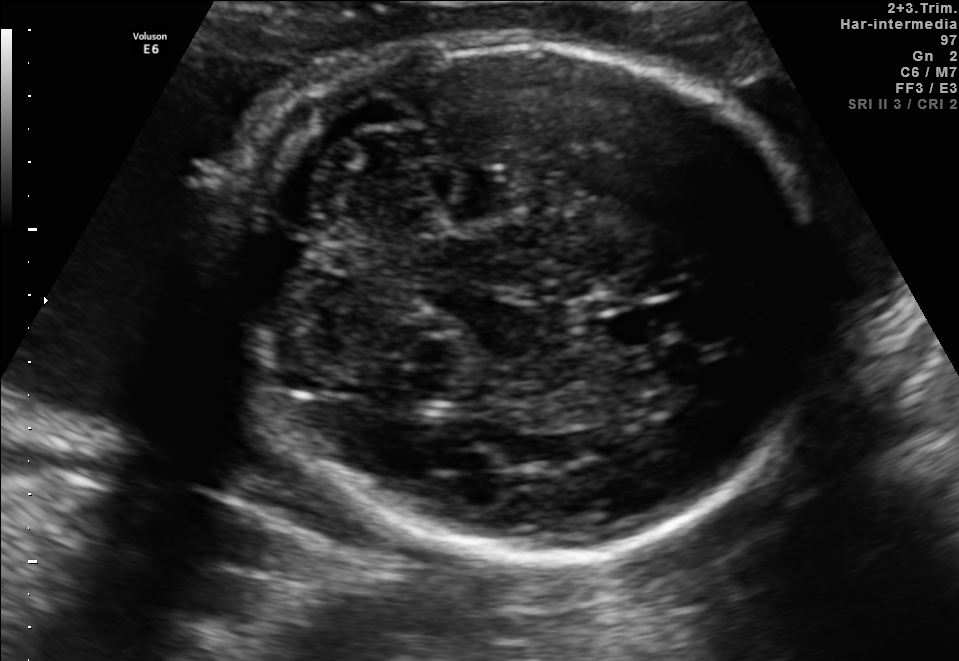
Fetal brain, trans-cerebellum plane. Give [x1,y1,x2,y2] bounding boxes for each visible structure among: fetal head, CSP, LV.

Head: [216,39,817,554]